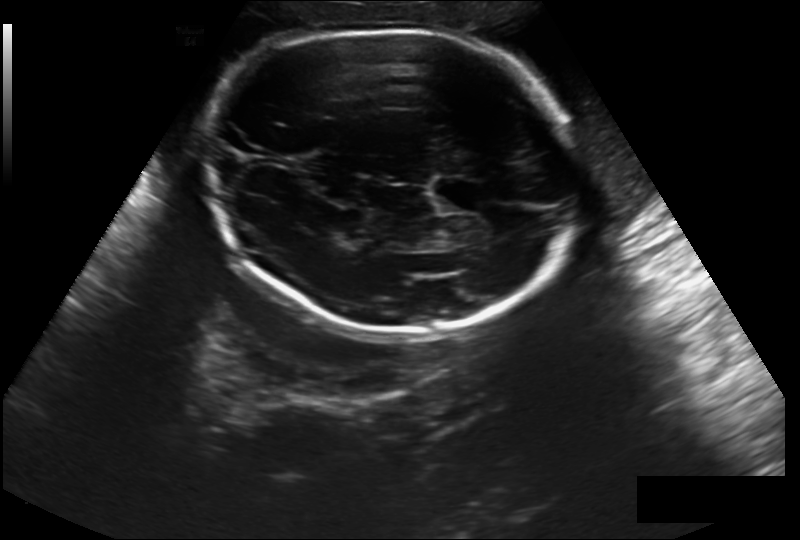
Estimate the fetal head circumference from this 2D ultrasound. Image width: 195.6 mm.

Head circumference: 269.8 mm.